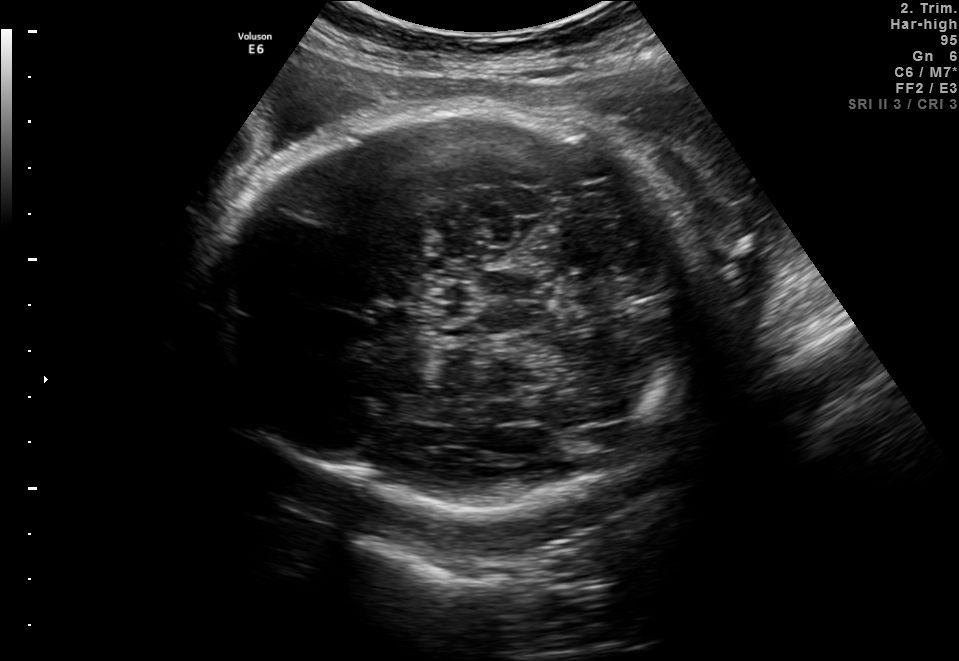
Classify this ultrasound image as one of these — fetal abdomen, fetal brain, fetal femur, fetal thorax, maternal cervix, or other. If it's fetal brain and one of the three standard brain planes (trans-thalamic, trans-cerebellum, trans-ventricular), name which.

Fetal brain (trans-thalamic plane)